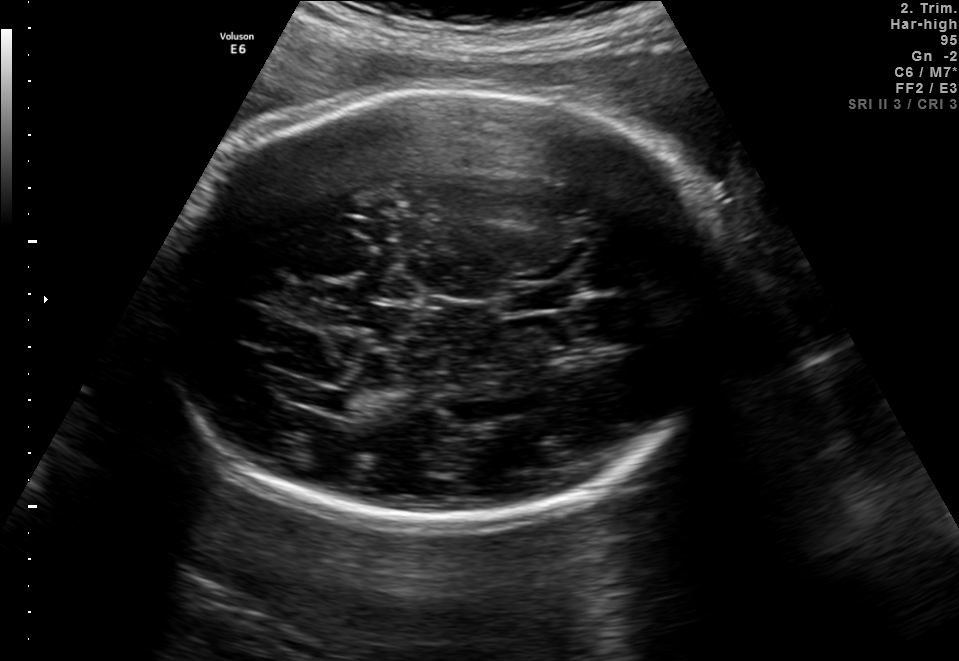
Fetal brain, trans-thalamic plane. Locate the fetal head.

Head: [160,89,731,524]